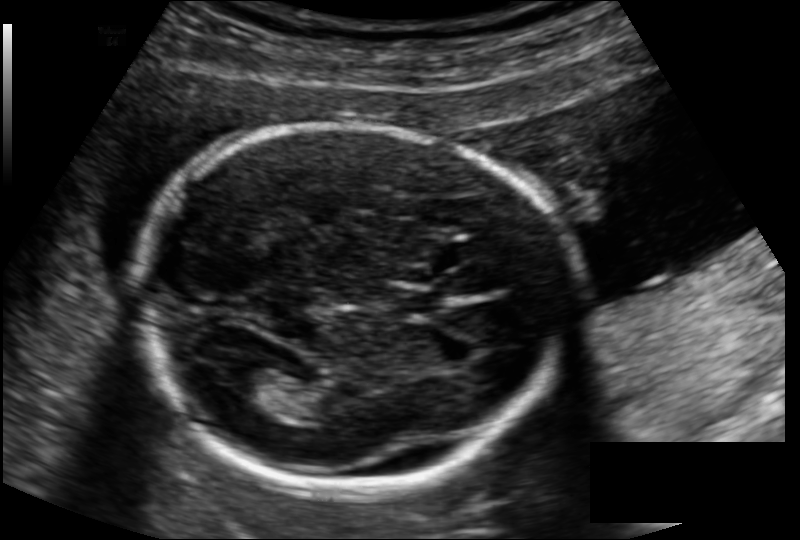
Fetal head ultrasound. Image width: 107.6 mm. Give [x1,y1,x2,y2] bounding boxes for each visible structure among: fetal head, CSP, LV.

Head: [141,122,562,492]
CSP: [385,284,441,316]
Lateral ventricle: [226,356,281,404]